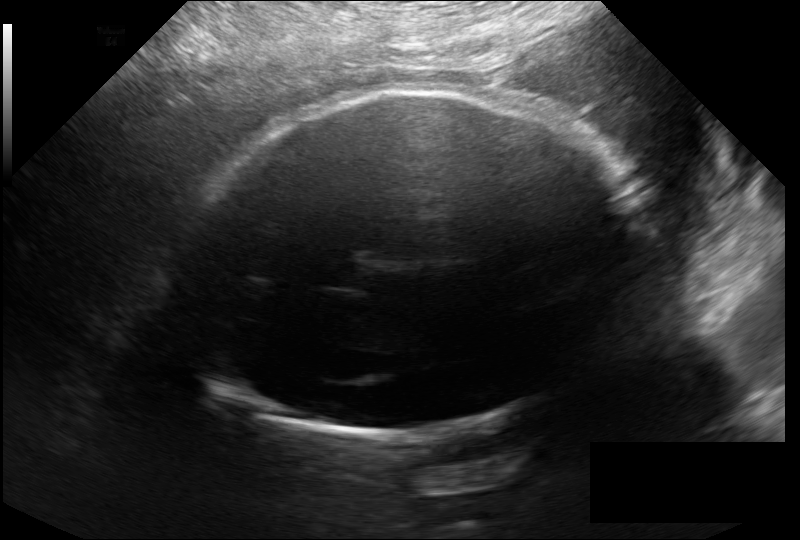
From this fetal ultrasound, estimate the head circumference (image width 196.9 mm).

Head circumference: 320.0 mm.